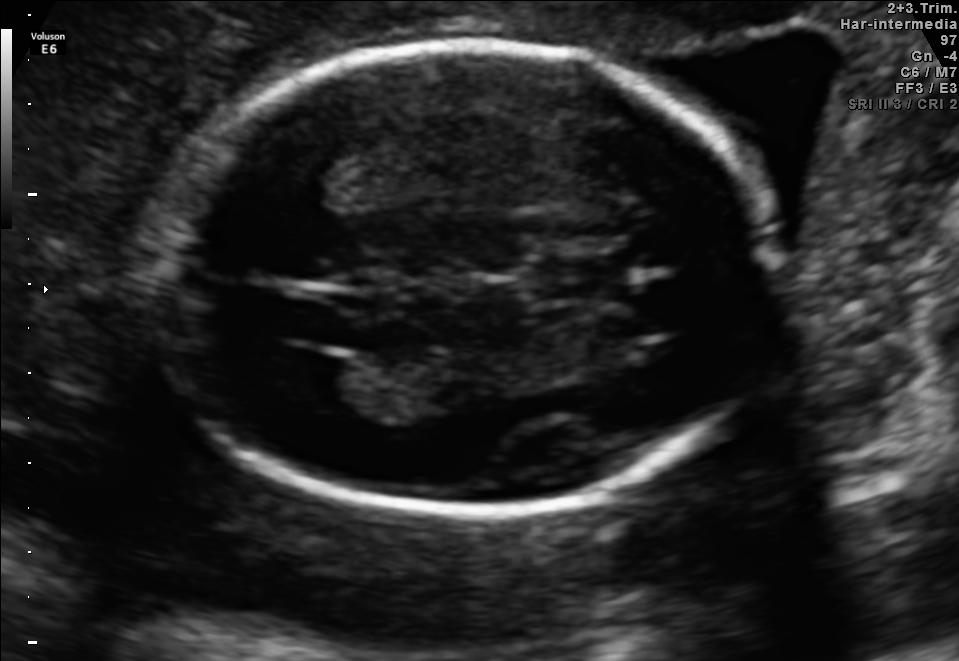
Fetal brain, trans-ventricular plane. Where is the lateral ventricle?

Lateral ventricle bounding box: [276,350,351,401]